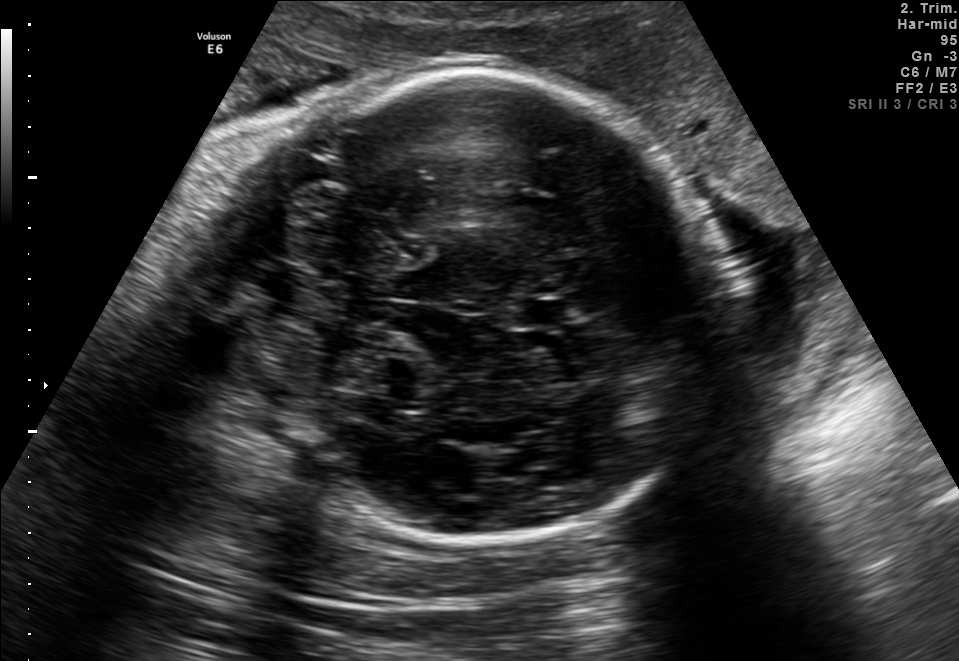
In this fetal brain, trans-cerebellum plane, give the bounding box of the fetal head.

[214,68,727,539]